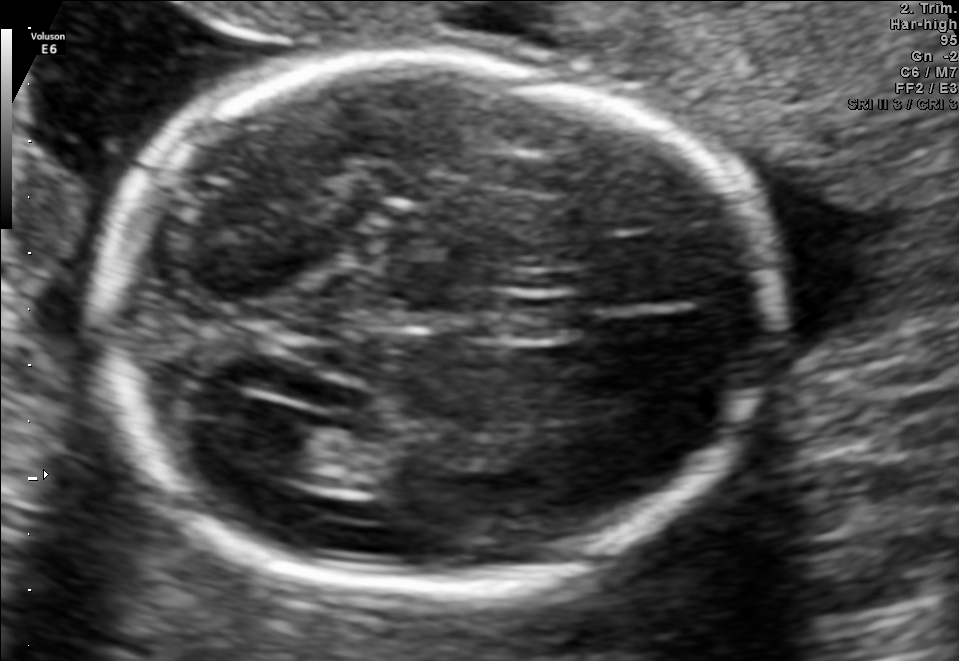
In this fetal brain, trans-ventricular plane, give bounding boxes for the head outline, cavum septum pellucidum (CSP), and lateral ventricle (LV), where visible.

Head: [80,41,797,612]
CSP: [466,296,593,341]
Lateral ventricle: [207,388,324,482]